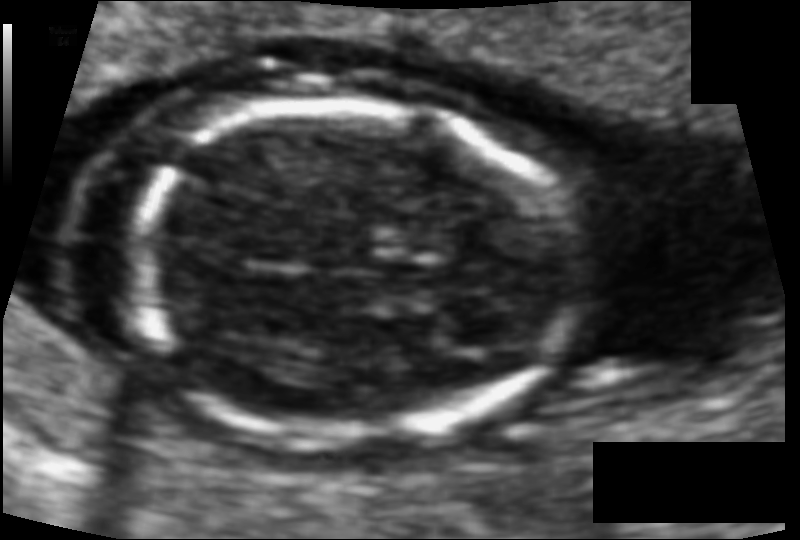
What is the fetal head circumference? Image width is 65.1 mm.

105.0 mm